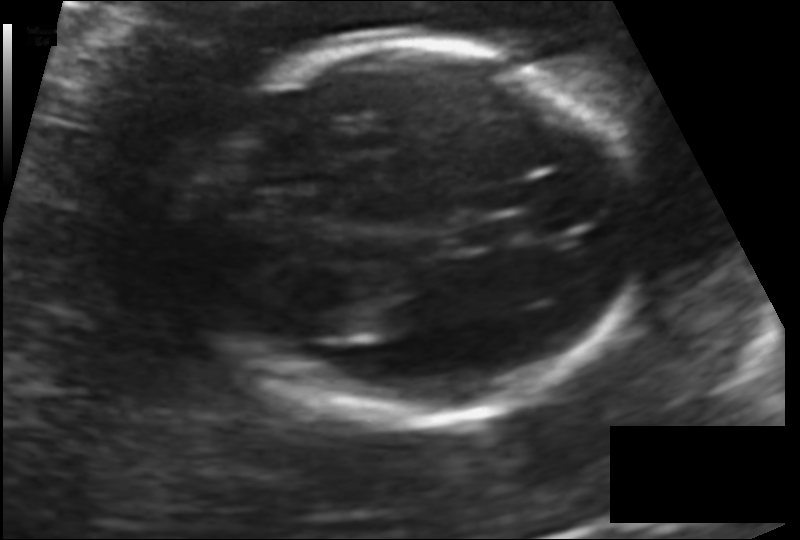
Fetal head ultrasound. Image width: 104.5 mm. Where is the lateral ventricle?

Lateral ventricle bounding box: [306,306,360,342]